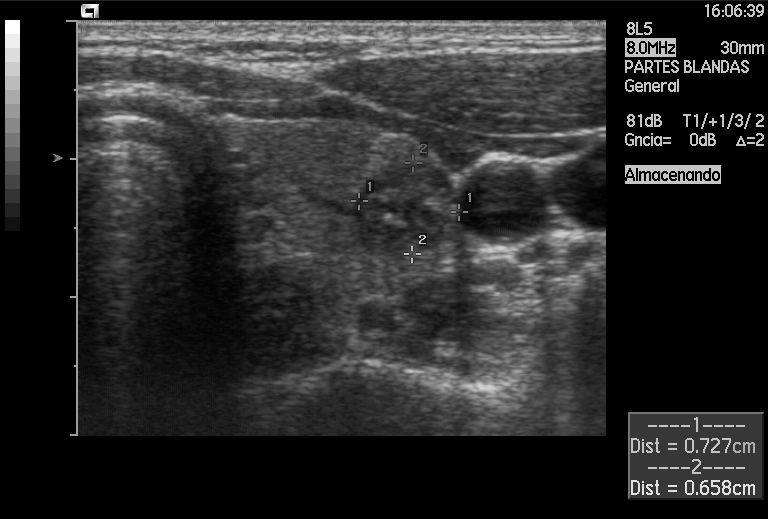
This is a 2D ultrasound frame. Does it show fetal abdomen, fetal brain, fetal femur, fetal thorax, maternal cervix, or other? If it's fetal brain and one of the three standard brain planes (trans-thalamic, trans-cerebellum, trans-ventricular), name which.

Other